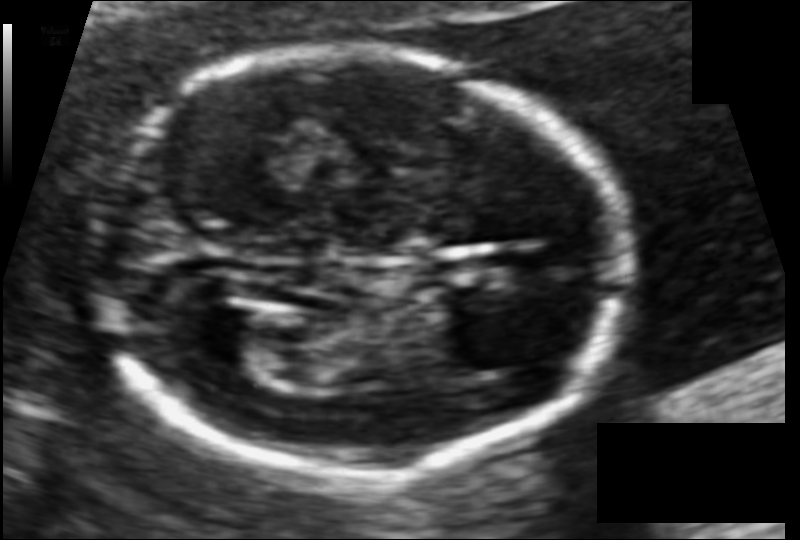
Fetal head ultrasound. Image width: 69.9 mm. Locate the fetal head and, if visible, the cavum septum pellucidum (CSP) and lateral ventricle (LV). Give bounding boxes as [x1,y1,x2,y2].

Head: [96,49,619,475]
Lateral ventricle: [180,298,276,373]